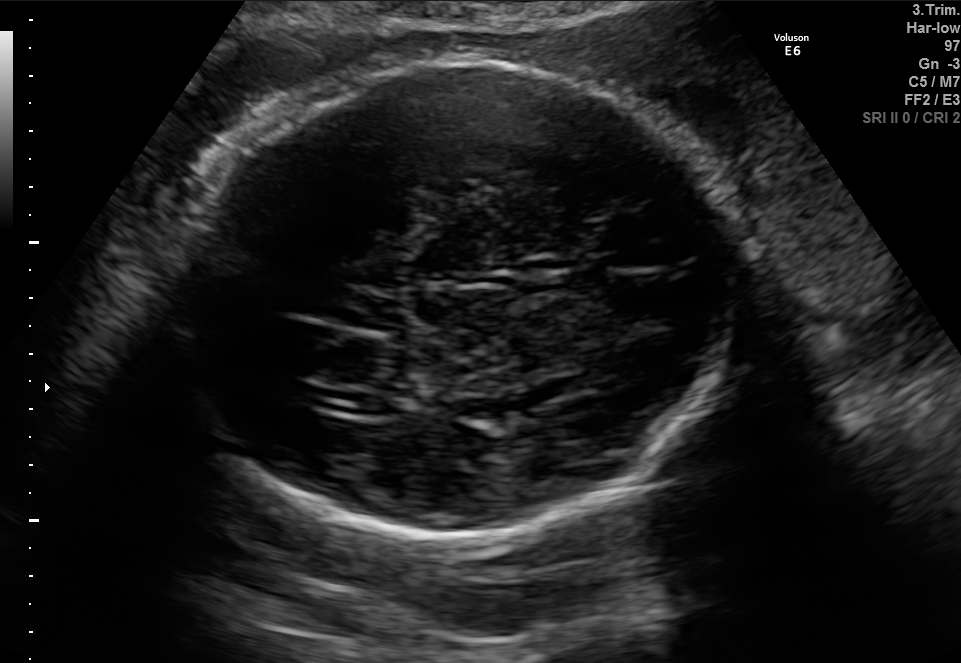
Fetal brain, trans-ventricular plane. Locate the cavum septum pellucidum.

CSP: [563,263,615,298]